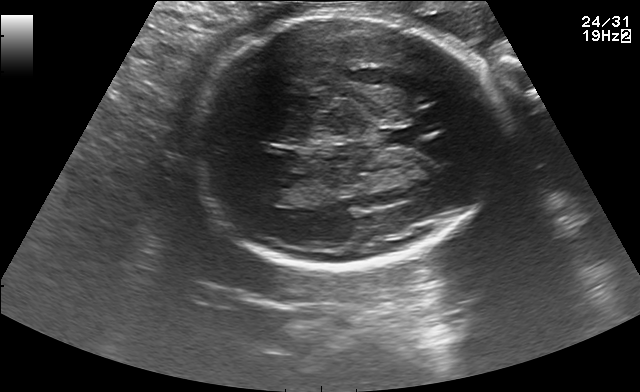
Fetal brain, trans-thalamic plane. Locate the fetal head.

Head: [193,12,495,269]